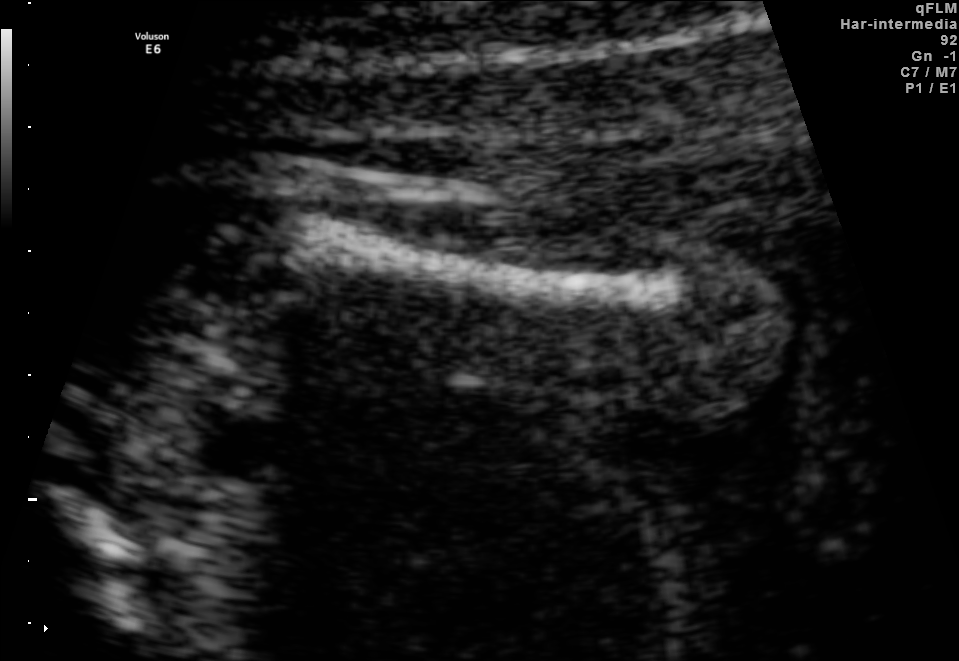
Which standard ultrasound plane is shown: fetal abdomen, fetal brain, fetal femur, fetal thorax, maternal cervix, or other? If it's fetal brain and one of the three standard brain planes (trans-thalamic, trans-cerebellum, trans-ventricular), name which.

Fetal femur